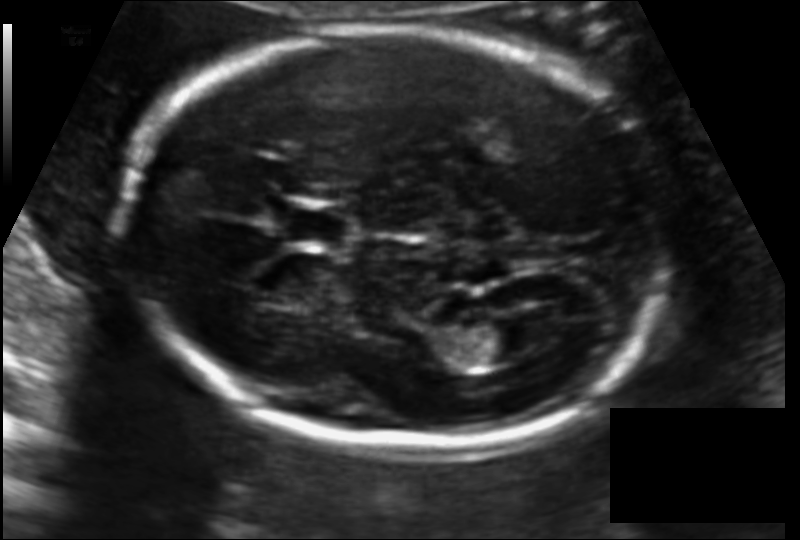
Fetal head ultrasound. Image width: 95.2 mm. Where is the lateral ventricle?

Lateral ventricle bounding box: [456,311,541,371]